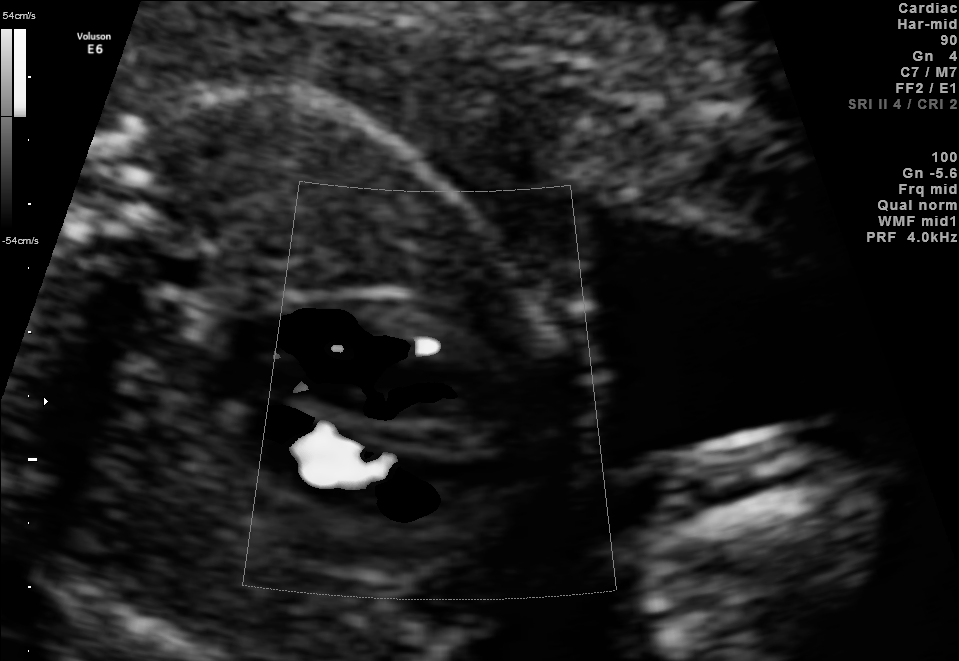
Identify the standard plane in this ultrasound image: fetal abdomen, fetal brain, fetal femur, fetal thorax, maternal cervix, or other. If it's fetal brain and one of the three standard brain planes (trans-thalamic, trans-cerebellum, trans-ventricular), name which.

Other